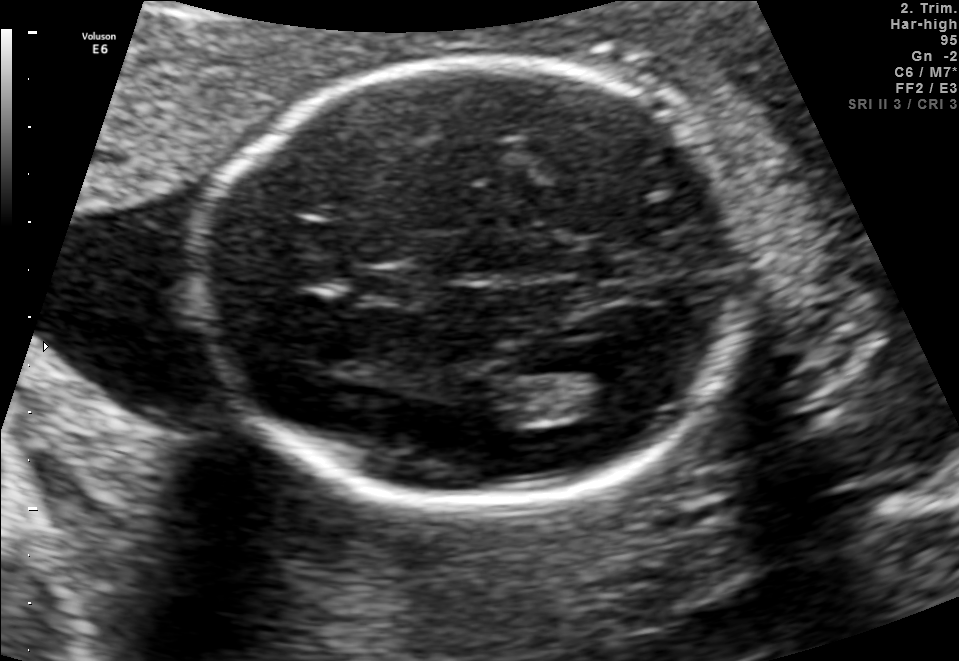
Fetal brain, trans-thalamic plane. Give [x1,y1,x2,y2] bounding boxes for each visible structure among: fetal head, CSP, LV.

Head: [201,59,746,502]
CSP: [351,268,420,303]
Lateral ventricle: [554,360,655,422]